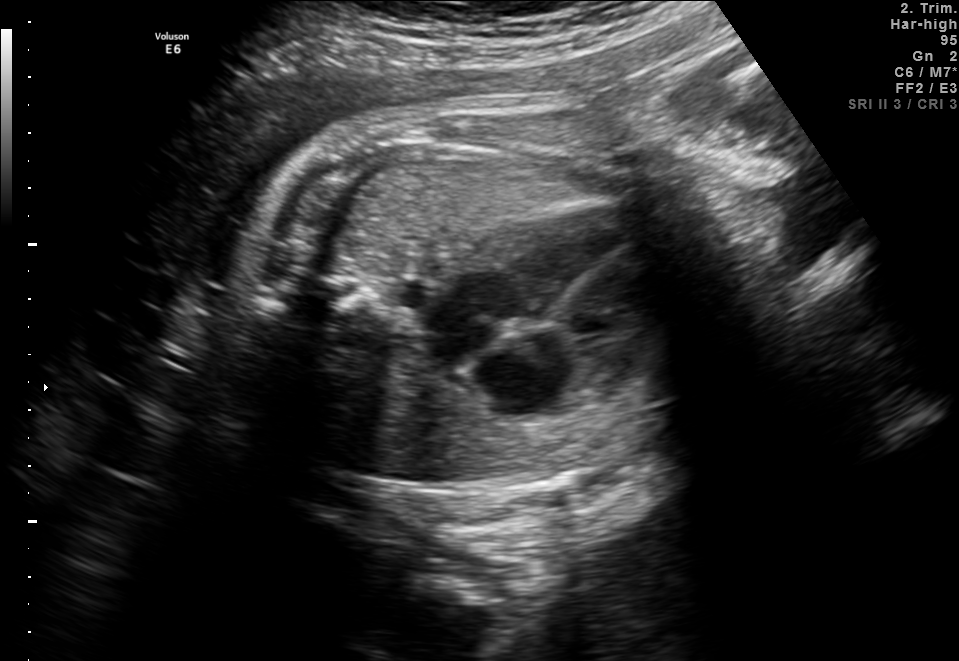
Which standard ultrasound plane is shown: fetal abdomen, fetal brain, fetal femur, fetal thorax, maternal cervix, or other? If it's fetal brain and one of the three standard brain planes (trans-thalamic, trans-cerebellum, trans-ventricular), name which.

Fetal thorax